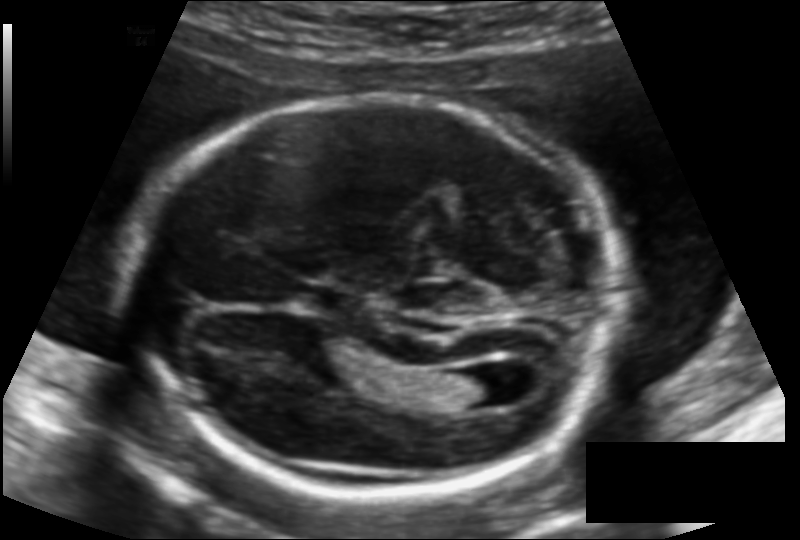
Fetal head ultrasound. Image width: 99.7 mm. Locate the fetal head and, if visible, the cavum septum pellucidum (CSP) and lateral ventricle (LV). Give bounding boxes as [x1,y1,x2,y2].

Head: [133,95,614,494]
CSP: [299,281,359,320]
Lateral ventricle: [445,370,510,408]